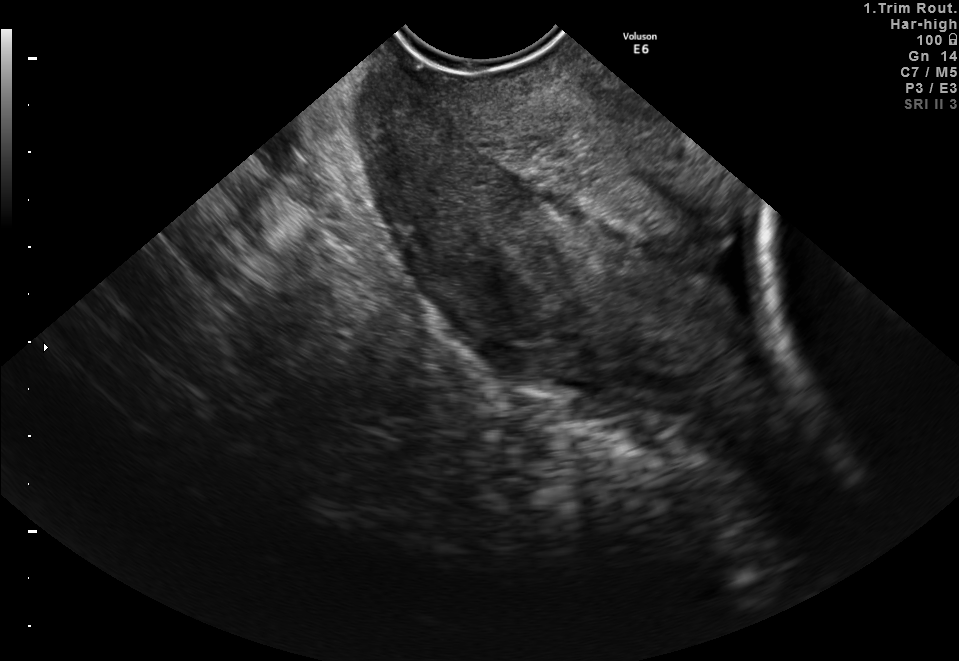
Identify the standard plane in this ultrasound image: fetal abdomen, fetal brain, fetal femur, fetal thorax, maternal cervix, or other. If it's fetal brain and one of the three standard brain planes (trans-thalamic, trans-cerebellum, trans-ventricular), name which.

Maternal cervix